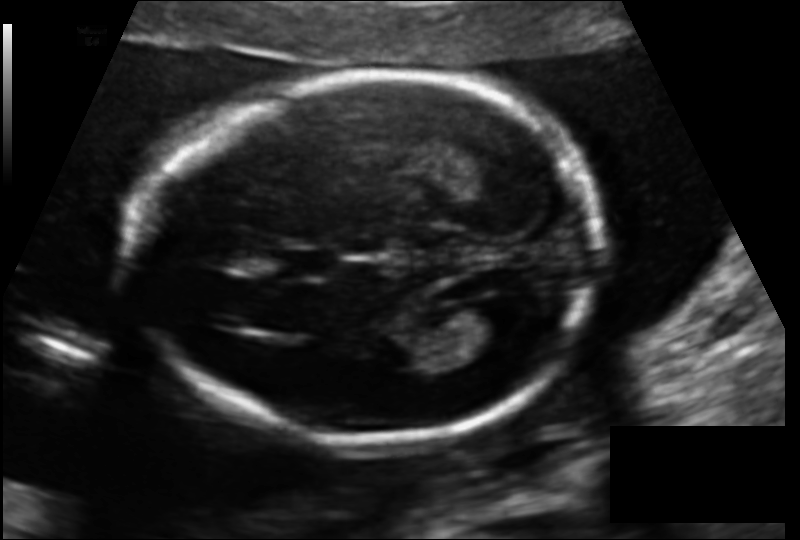
Fetal head ultrasound. Image width: 100.2 mm. Locate the cavum septum pellucidum.

CSP: [278,248,333,277]